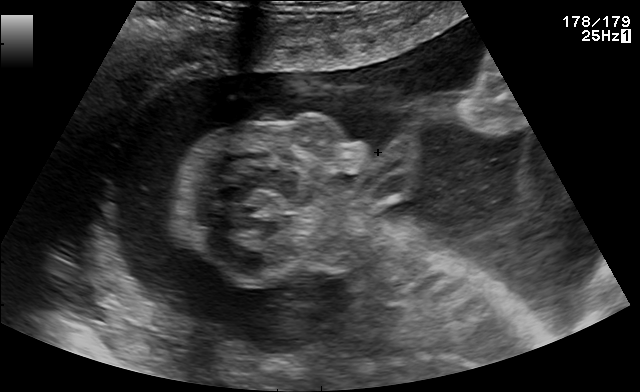
Identify the standard plane in this ultrasound image: fetal abdomen, fetal brain, fetal femur, fetal thorax, maternal cervix, or other. If it's fetal brain and one of the three standard brain planes (trans-thalamic, trans-cerebellum, trans-ventricular), name which.

Other